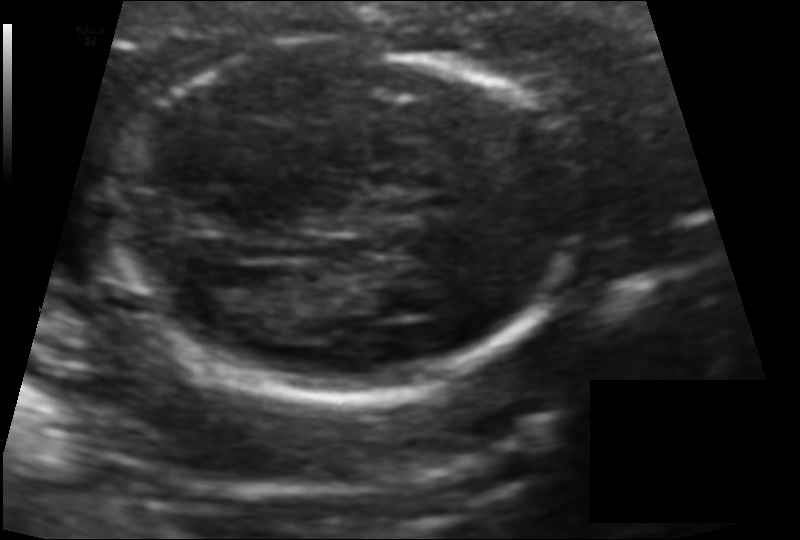
Fetal head ultrasound. Image width: 81.1 mm. Locate the fetal head and, if visible, the cavum septum pellucidum (CSP) and lateral ventricle (LV). Give bounding boxes as [x1,y1,x2,y2].

Head: [117,42,571,397]